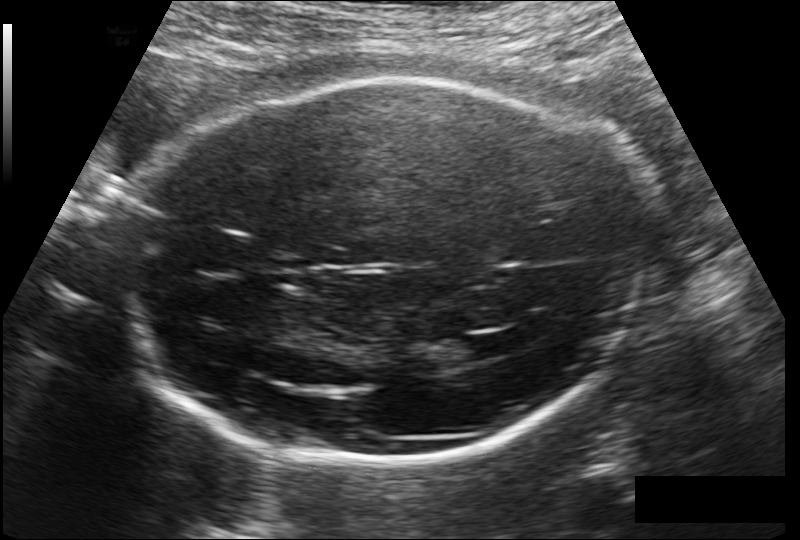
From this fetal ultrasound, estimate the head circumference (image width 142.1 mm).

Head circumference: 262.3 mm.